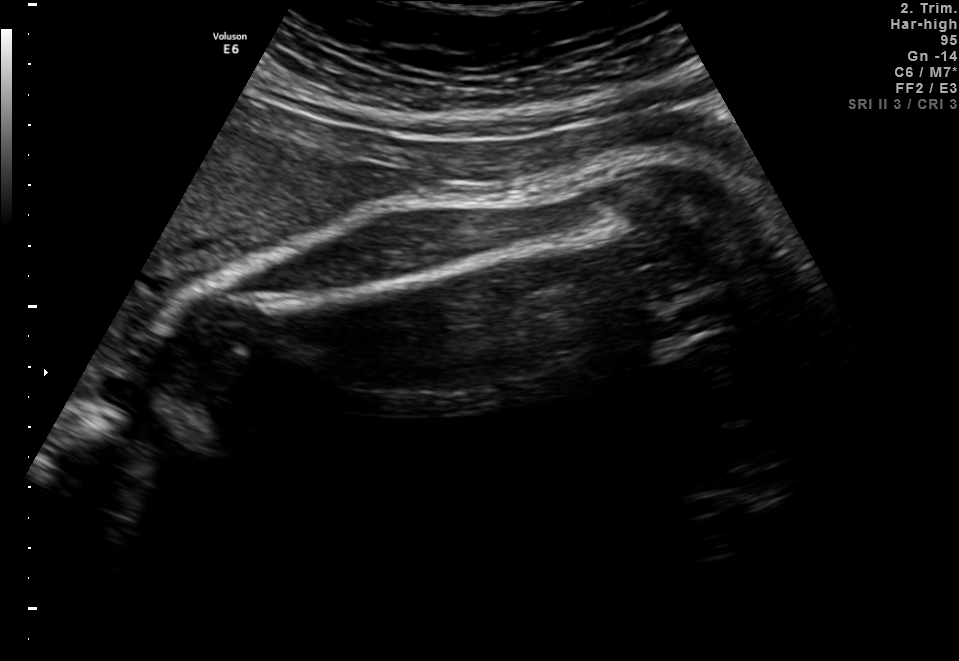
Which standard ultrasound plane is shown: fetal abdomen, fetal brain, fetal femur, fetal thorax, maternal cervix, or other? If it's fetal brain and one of the three standard brain planes (trans-thalamic, trans-cerebellum, trans-ventricular), name which.

Fetal femur